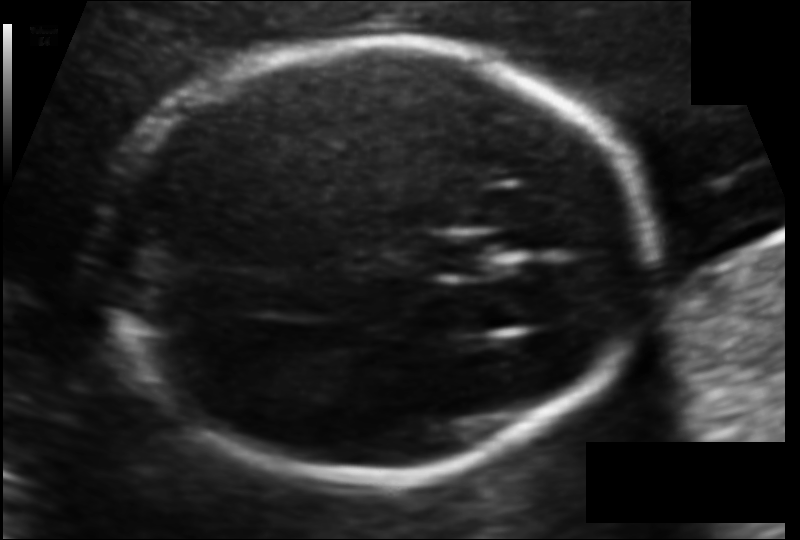
What is the fetal head circumference? Image width is 83.5 mm.

167.4 mm